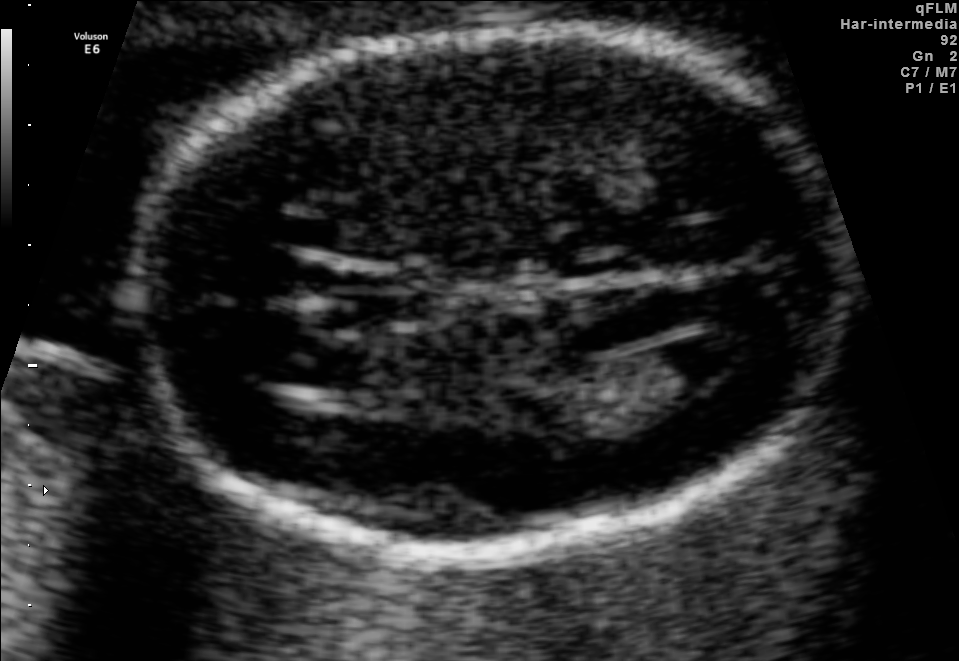
Fetal brain, trans-ventricular plane. Where is the cavum septum pellucidum?

CSP bounding box: [314,272,442,324]